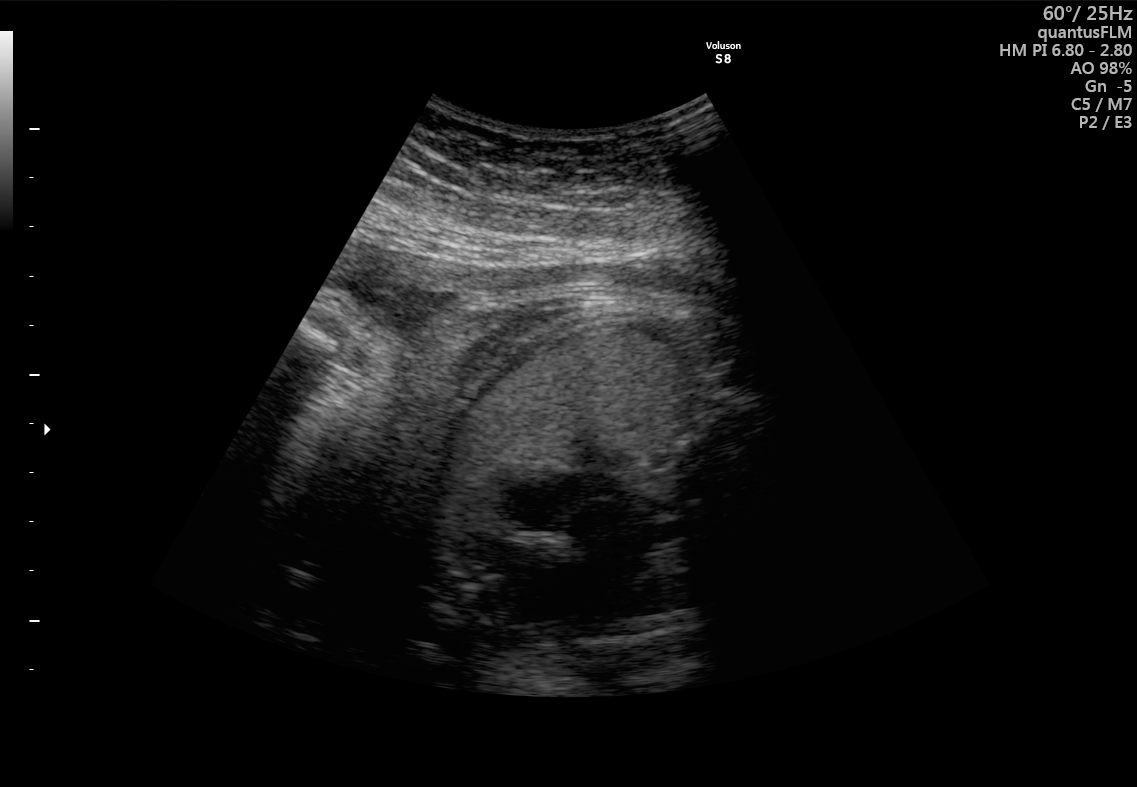
Classify this ultrasound image as one of these — fetal abdomen, fetal brain, fetal femur, fetal thorax, maternal cervix, or other. If it's fetal brain and one of the three standard brain planes (trans-thalamic, trans-cerebellum, trans-ventricular), name which.

Fetal thorax